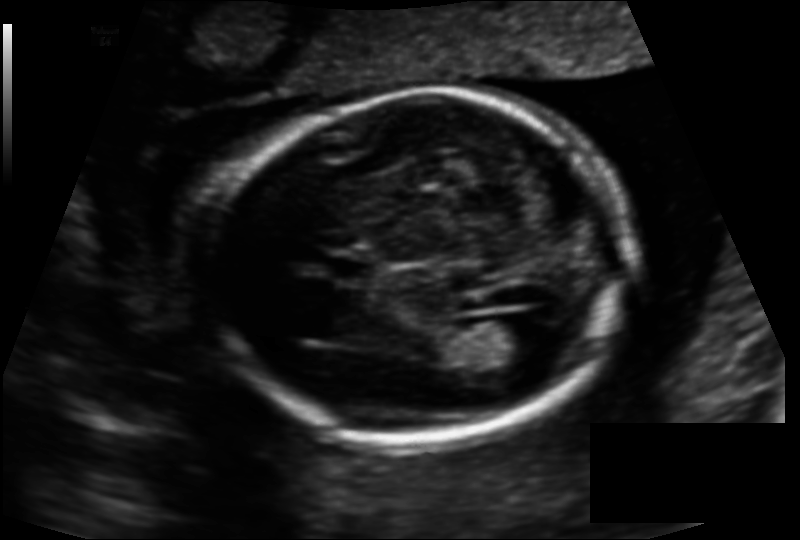
Fetal head ultrasound. Image width: 107.3 mm. Where is the cavum septum pellucidum?

CSP bounding box: [329,257,374,282]